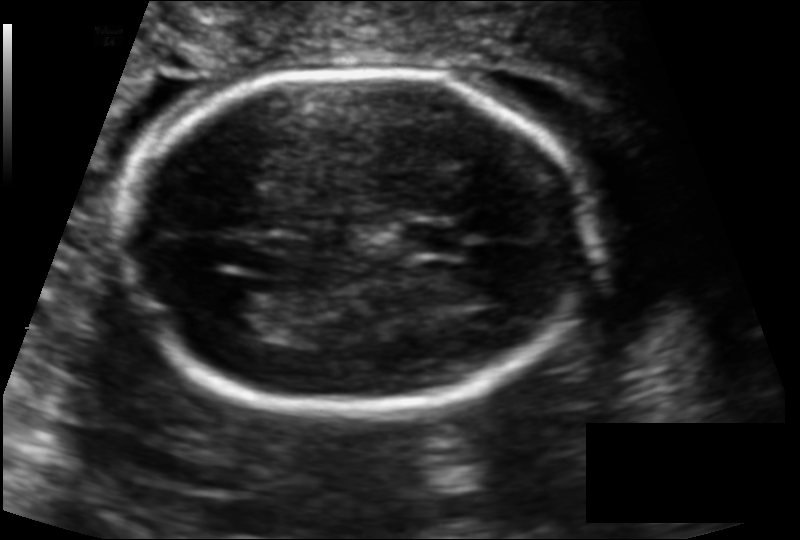
Fetal head ultrasound. Image width: 97.4 mm. Locate the cavum septum pellucidum.

CSP: [398,222,465,256]